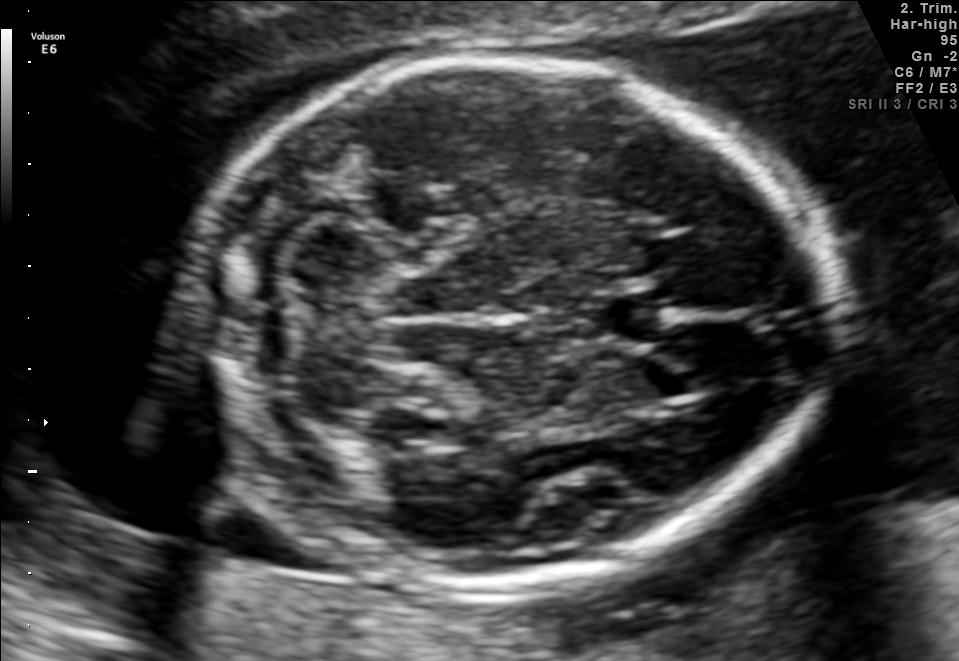
This is a 2D ultrasound frame. Does it show fetal abdomen, fetal brain, fetal femur, fetal thorax, maternal cervix, or other? If it's fetal brain and one of the three standard brain planes (trans-thalamic, trans-cerebellum, trans-ventricular), name which.

Fetal brain (trans-cerebellum plane)